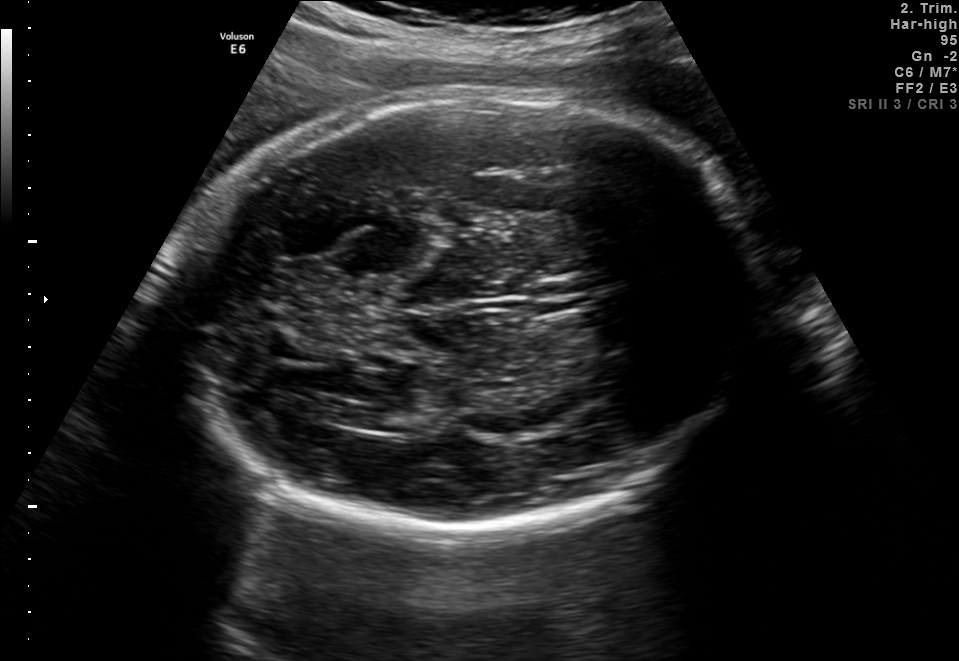
Fetal brain, trans-ventricular plane. Locate the fetal head.

Head: [172,85,775,536]